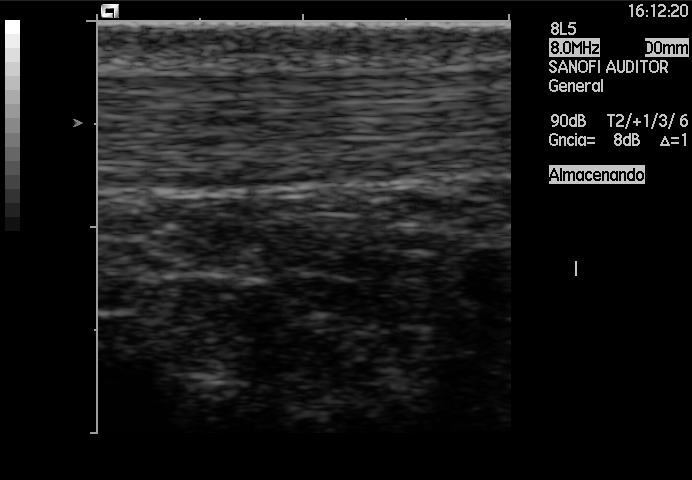
Identify the standard plane in this ultrasound image: fetal abdomen, fetal brain, fetal femur, fetal thorax, maternal cervix, or other. If it's fetal brain and one of the three standard brain planes (trans-thalamic, trans-cerebellum, trans-ventricular), name which.

Other